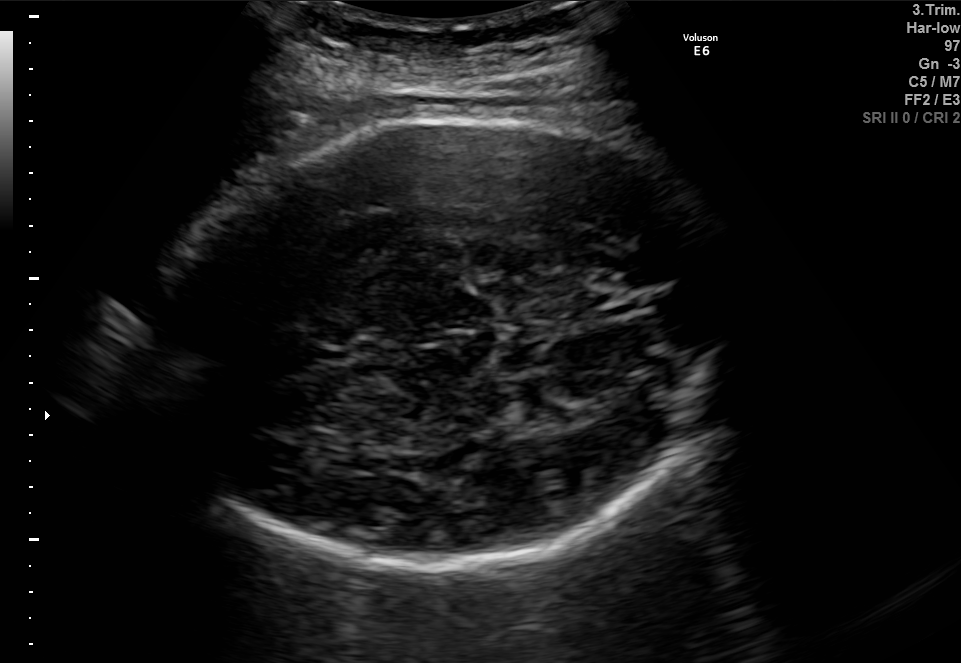
Identify the standard plane in this ultrasound image: fetal abdomen, fetal brain, fetal femur, fetal thorax, maternal cervix, or other. If it's fetal brain and one of the three standard brain planes (trans-thalamic, trans-cerebellum, trans-ventricular), name which.

Fetal brain (trans-thalamic plane)